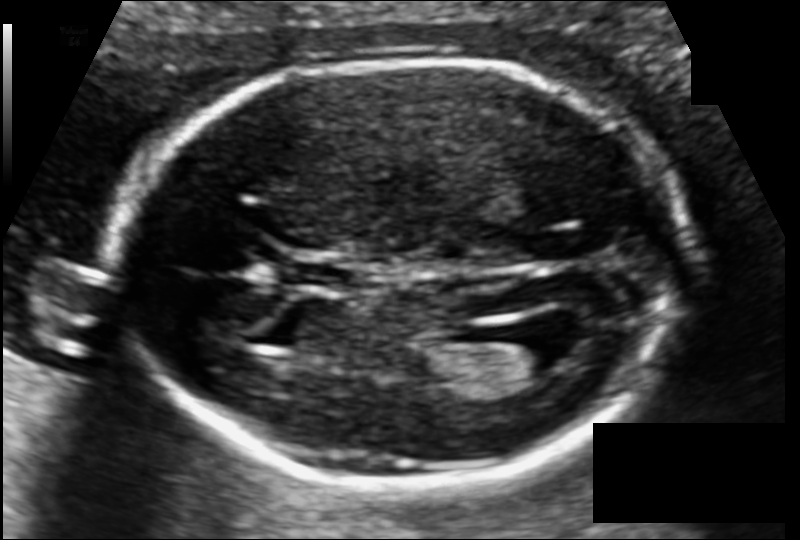
In this fetal head ultrasound, give the bounding box of the lateral ventricle. Image width: 82.9 mm.

[493,311,590,388]